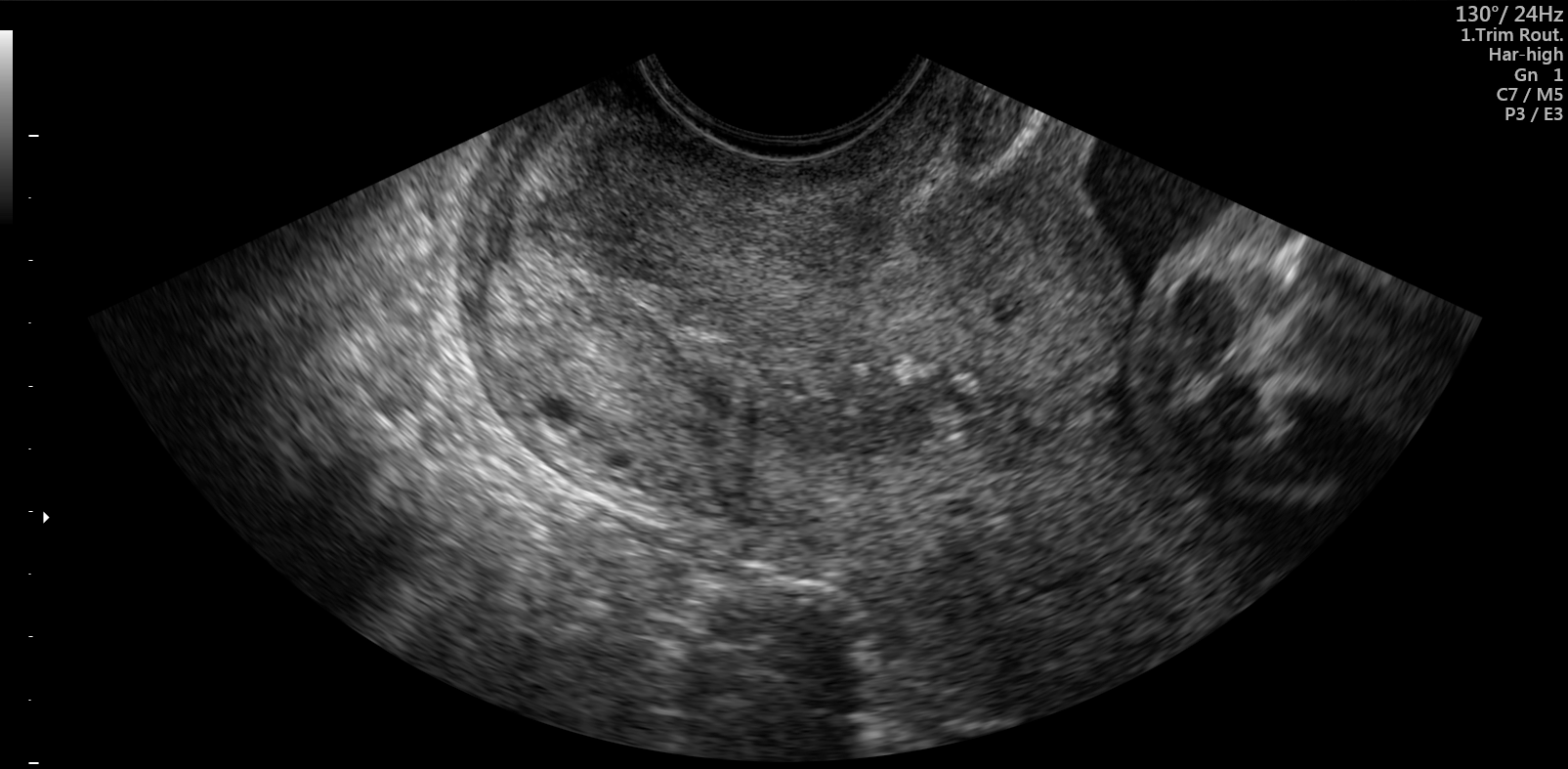
Which standard ultrasound plane is shown: fetal abdomen, fetal brain, fetal femur, fetal thorax, maternal cervix, or other? If it's fetal brain and one of the three standard brain planes (trans-thalamic, trans-cerebellum, trans-ventricular), name which.

Maternal cervix